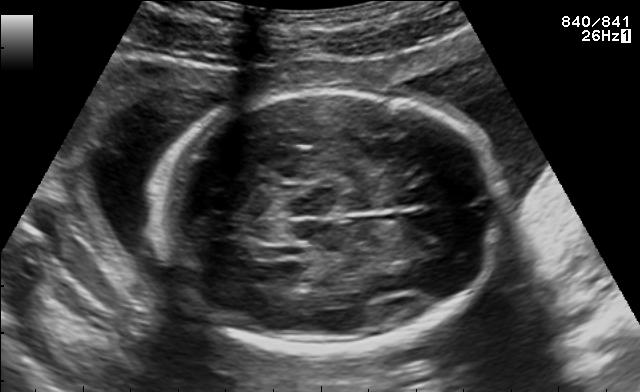
Fetal brain, trans-thalamic plane. Give [x1,y1,x2,y2] bounding boxes for each visible structure among: fetal head, CSP, LV.

Head: [152,90,507,353]